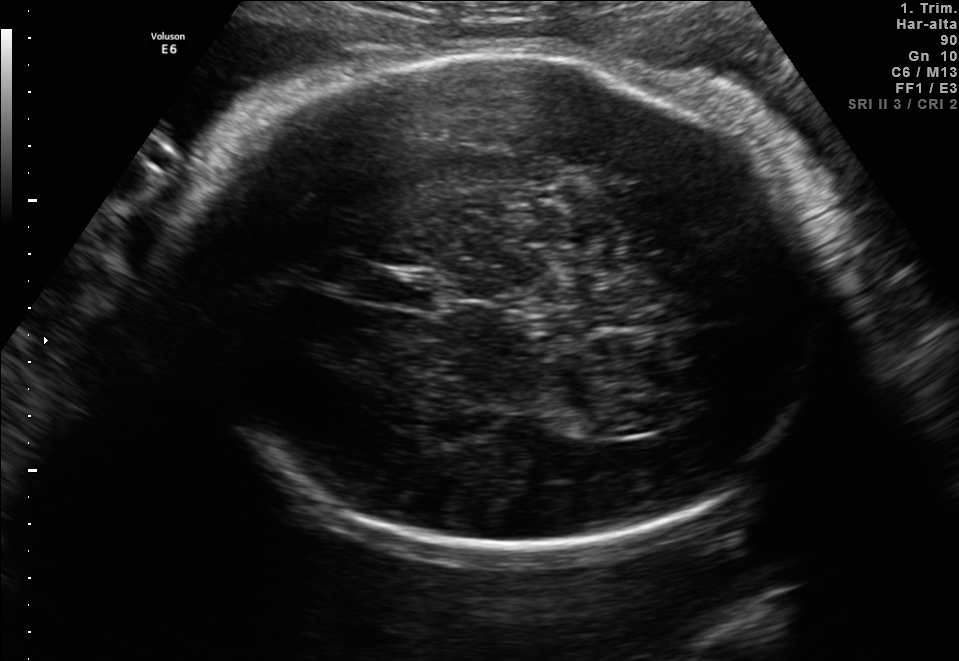
In this fetal brain, trans-thalamic plane, give the bounding box of the cavum septum pellucidum.

[360,265,438,311]